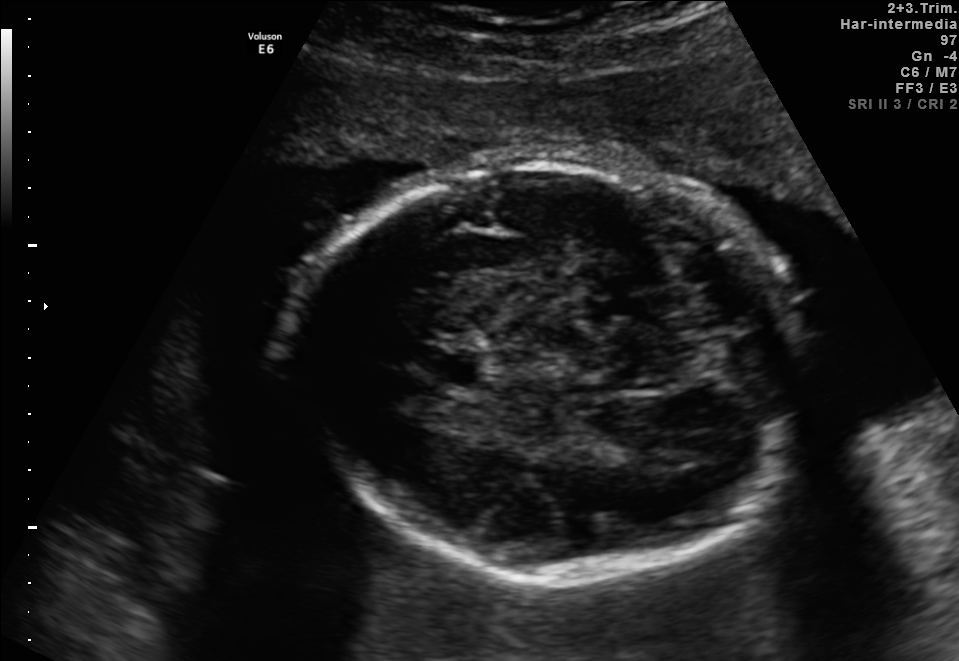
Fetal brain, trans-thalamic plane. Locate the fetal head.

Head: [302,159,805,580]